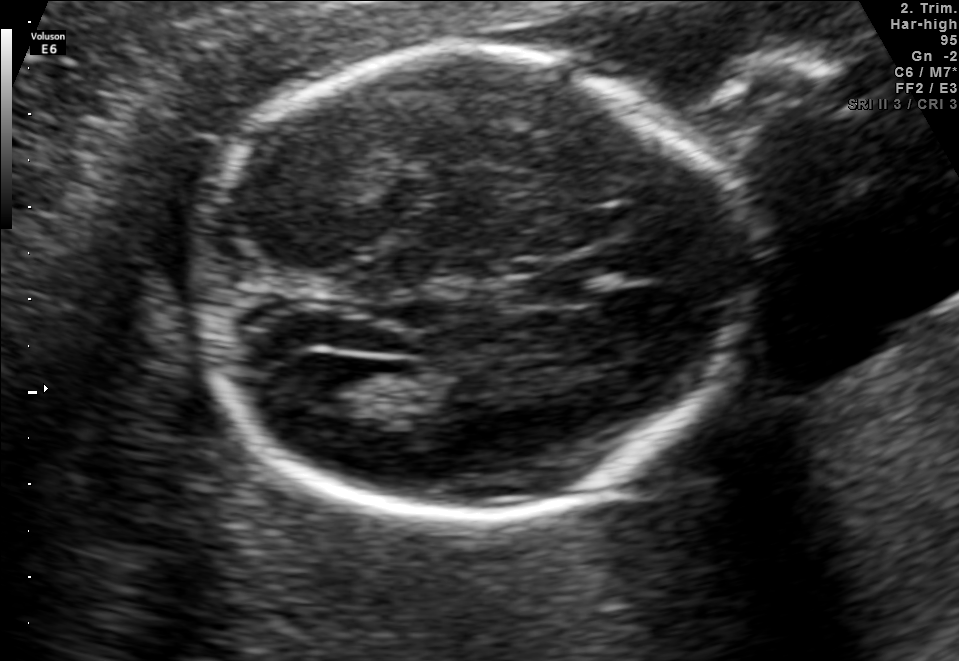
In this fetal brain, trans-ventricular plane, give the bounding box of the lateral ventricle.

[286,349,376,419]